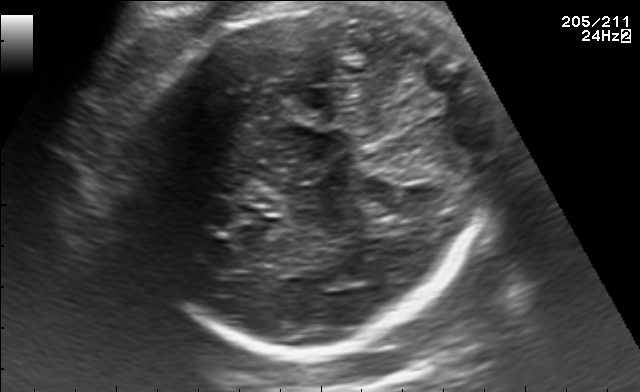
Fetal brain, trans-thalamic plane. Where is the fetal head?

Head bounding box: [126,7,491,351]